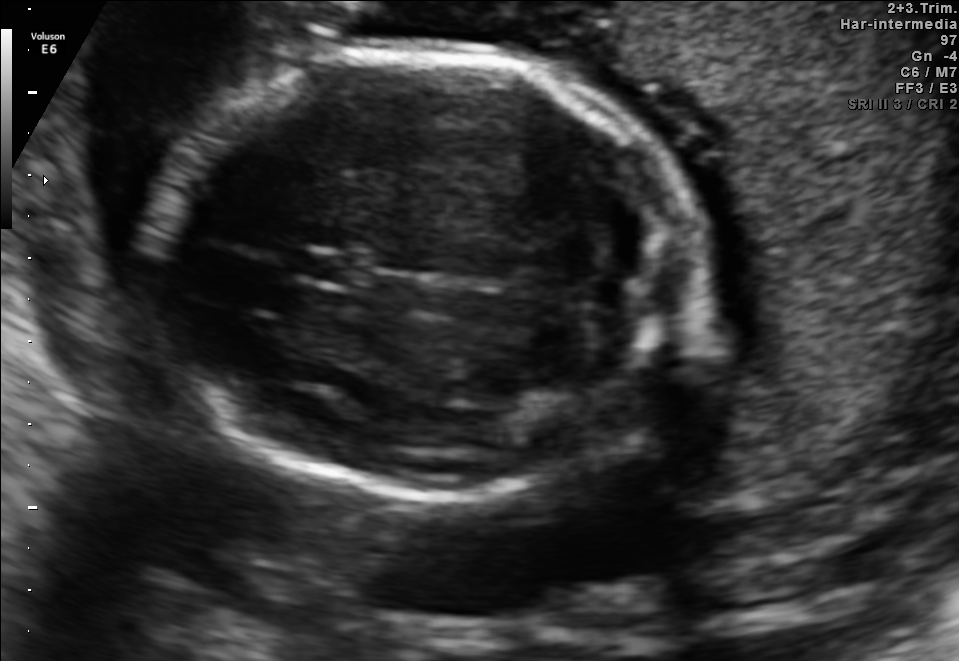
Which standard ultrasound plane is shown: fetal abdomen, fetal brain, fetal femur, fetal thorax, maternal cervix, or other? If it's fetal brain and one of the three standard brain planes (trans-thalamic, trans-cerebellum, trans-ventricular), name which.

Fetal brain (trans-cerebellum plane)